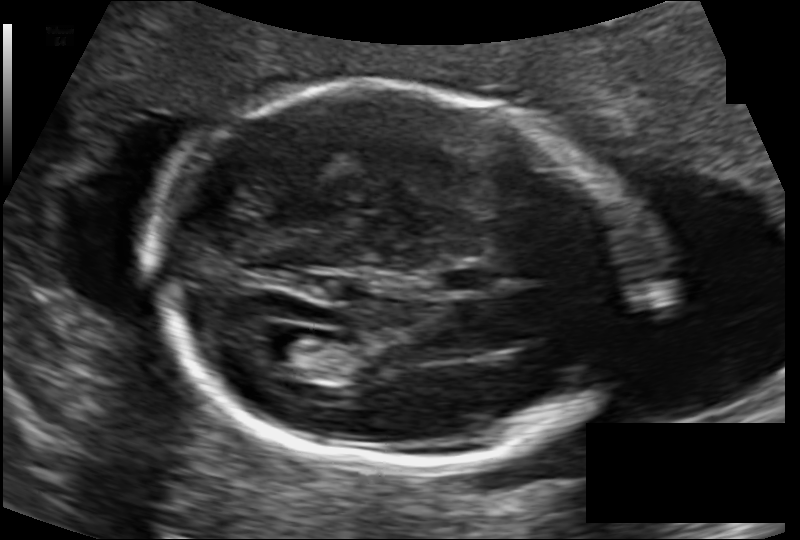
Fetal head ultrasound. Image width: 95.8 mm. Where is the lateral ventricle?

Lateral ventricle bounding box: [253,326,327,380]